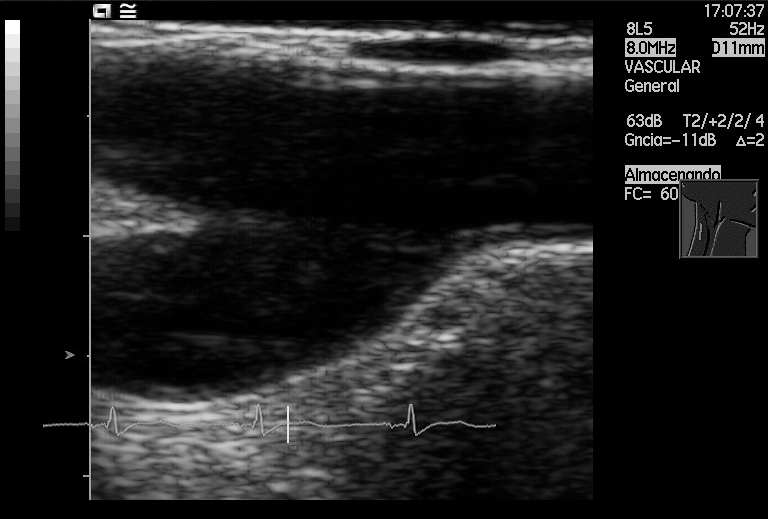
This is a 2D ultrasound frame. Does it show fetal abdomen, fetal brain, fetal femur, fetal thorax, maternal cervix, or other? If it's fetal brain and one of the three standard brain planes (trans-thalamic, trans-cerebellum, trans-ventricular), name which.

Other